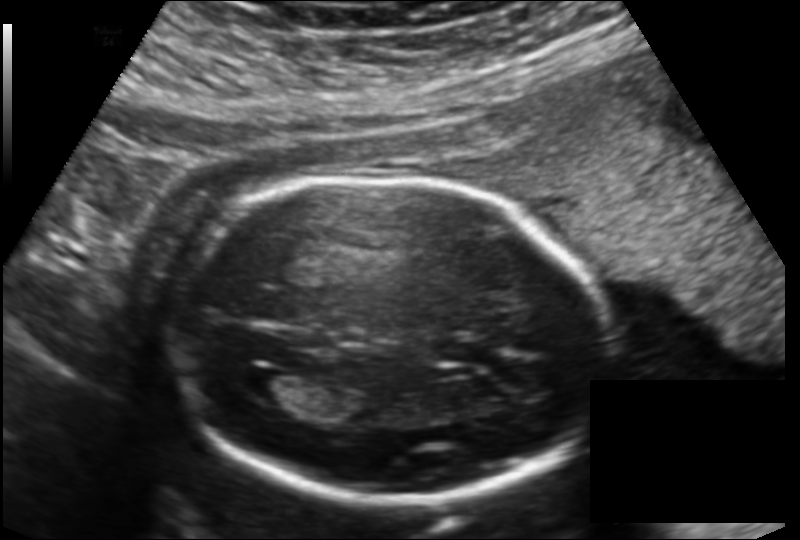
In this fetal head ultrasound, give bounding boxes for the head outline, cavum septum pellucidum (CSP), and lateral ventricle (LV), where visible. Image width: 120.4 mm.

Head: [164,176,604,502]
CSP: [435,337,488,366]
Lateral ventricle: [232,363,302,409]